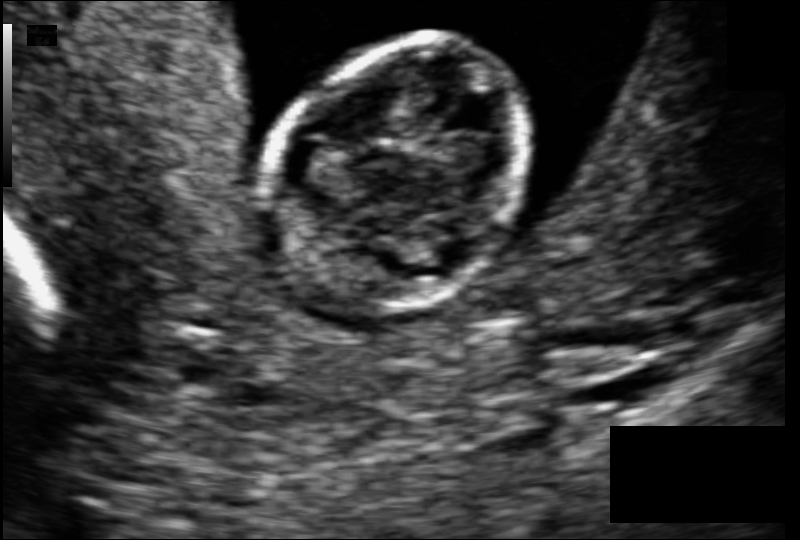
Estimate the fetal head circumference from this 2D ultrasound.

Head circumference: 68.7 mm (image width 63.6 mm).